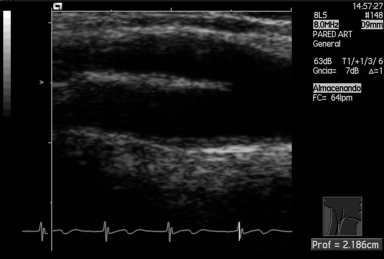
Identify the standard plane in this ultrasound image: fetal abdomen, fetal brain, fetal femur, fetal thorax, maternal cervix, or other. If it's fetal brain and one of the three standard brain planes (trans-thalamic, trans-cerebellum, trans-ventricular), name which.

Other